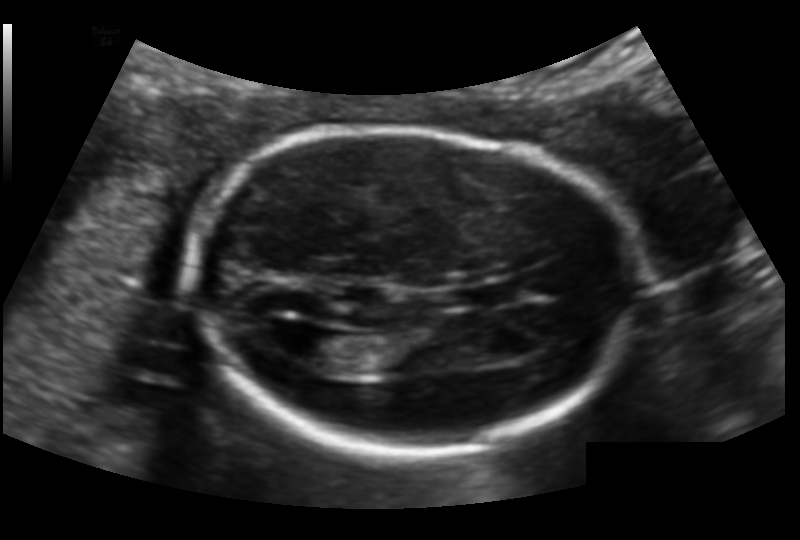
Fetal head ultrasound. Image width: 105.5 mm. Locate the fetal head.

Head: [185,127,638,451]